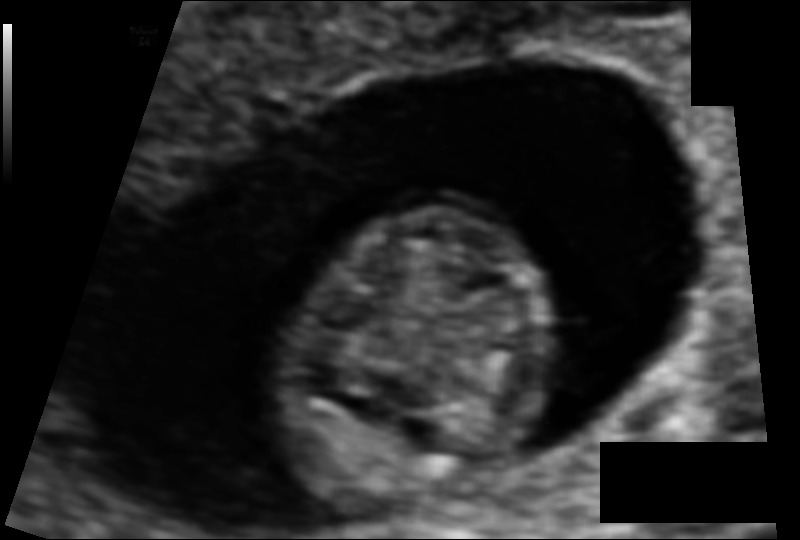
In this fetal head ultrasound, give the bounding box of the fetal head. Image width: 58.4 mm.

[279,209,545,512]